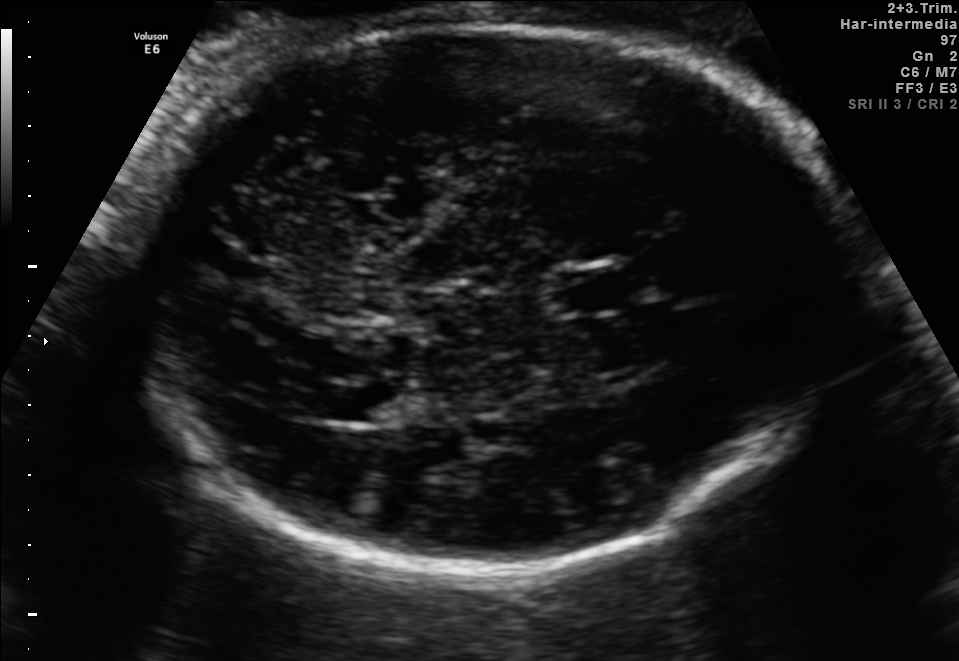
Fetal brain, trans-thalamic plane. Locate the fetal head and, if visible, the cavum septum pellucidum (CSP) and lateral ventricle (LV). Give bounding boxes as [x1,y1,x2,y2].

Head: [135,26,852,569]
CSP: [555,264,633,312]
Lateral ventricle: [305,383,391,424]